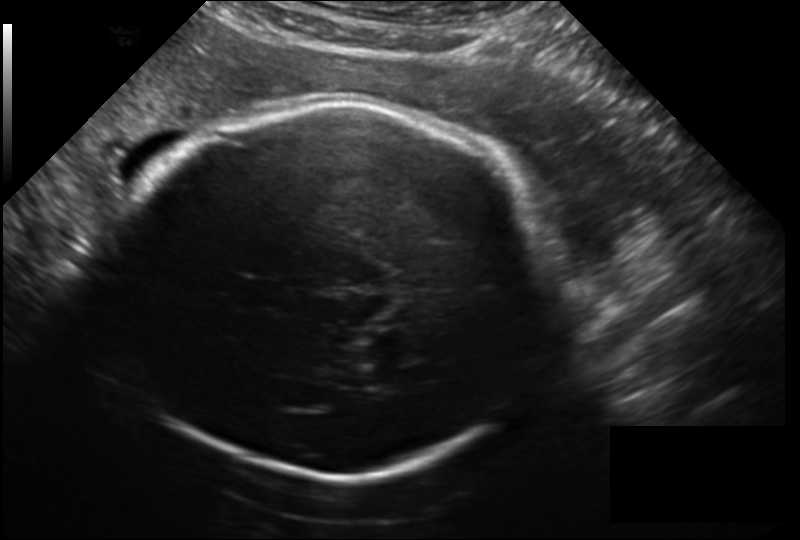
Fetal head ultrasound. Image width: 167.3 mm. Where is the fetal head?

Head bounding box: [116,101,546,475]